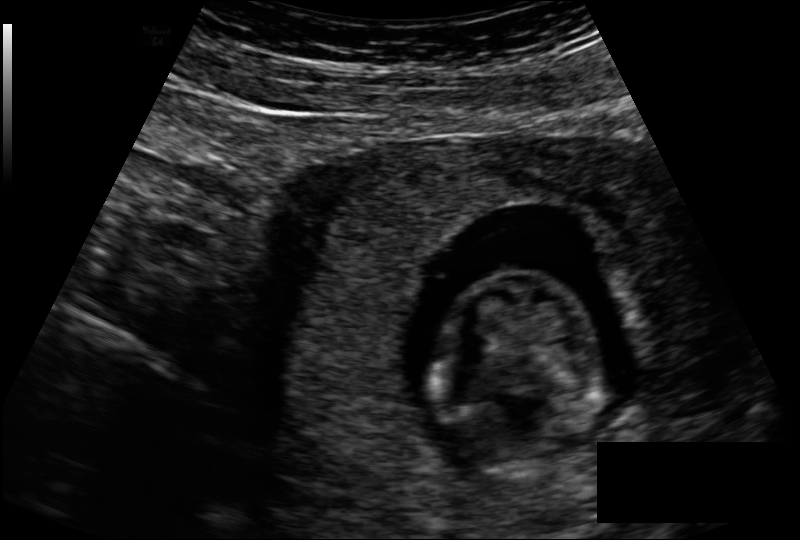
Fetal head ultrasound. Image width: 104.8 mm. Where is the fetal head?

Head bounding box: [436,272,599,474]